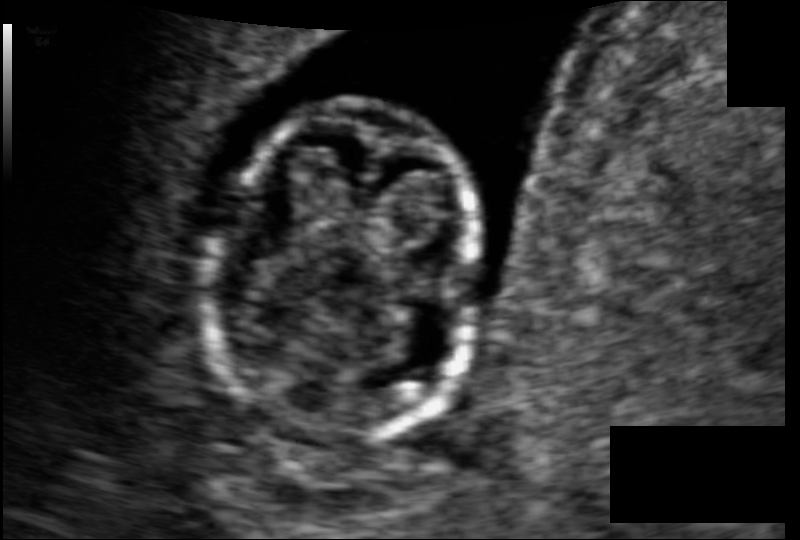
Fetal head ultrasound. Image width: 59.1 mm. Locate the fetal head.

Head: [212,103,478,440]